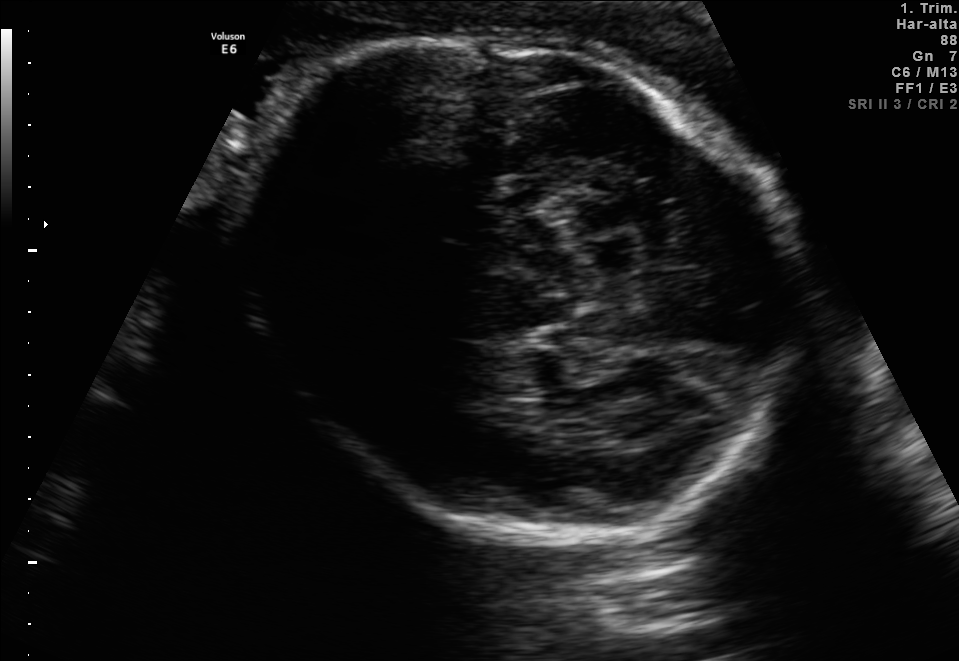
Fetal brain, trans-thalamic plane. Where is the fetal head?

Head bounding box: [240,30,795,529]